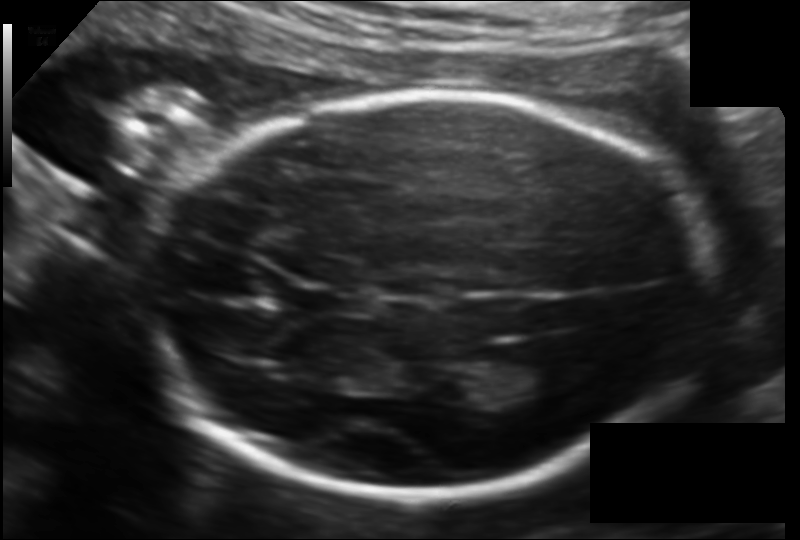
Fetal head ultrasound. Image width: 103.8 mm. Where is the fetal head?

Head bounding box: [149,96,711,493]